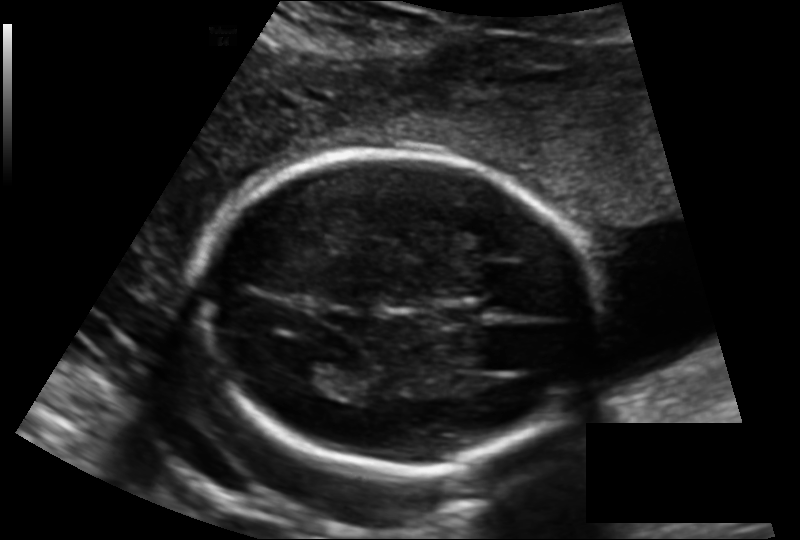
In this fetal head ultrasound, give the bounding box of the cavum septum pellucidum. Image width: 114.7 mm.

[434,300,482,330]